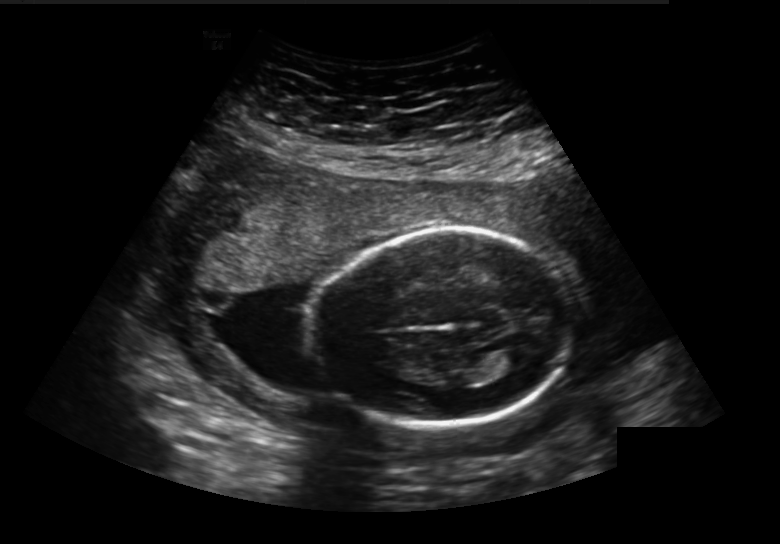
Fetal head ultrasound. Image width: 184.0 mm. Locate the fetal head and, if visible, the cavum septum pellucidum (CSP) and lateral ventricle (LV). Give bounding boxes as [x1,y1,x2,y2].

Head: [314,230,572,428]
Lateral ventricle: [496,342,536,375]